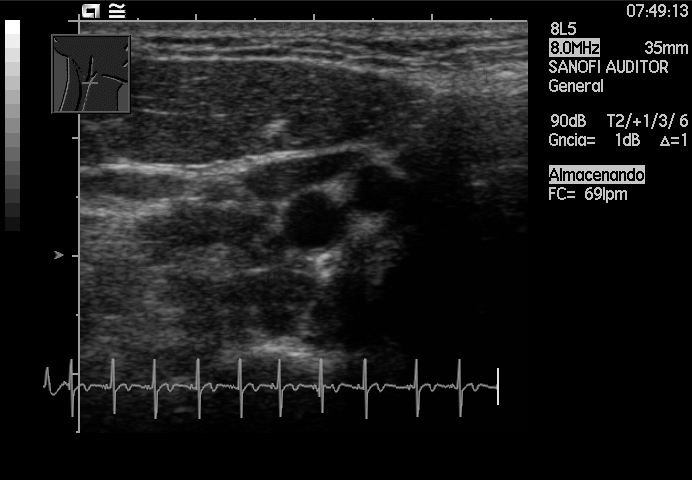
Identify the standard plane in this ultrasound image: fetal abdomen, fetal brain, fetal femur, fetal thorax, maternal cervix, or other. If it's fetal brain and one of the three standard brain planes (trans-thalamic, trans-cerebellum, trans-ventricular), name which.

Other